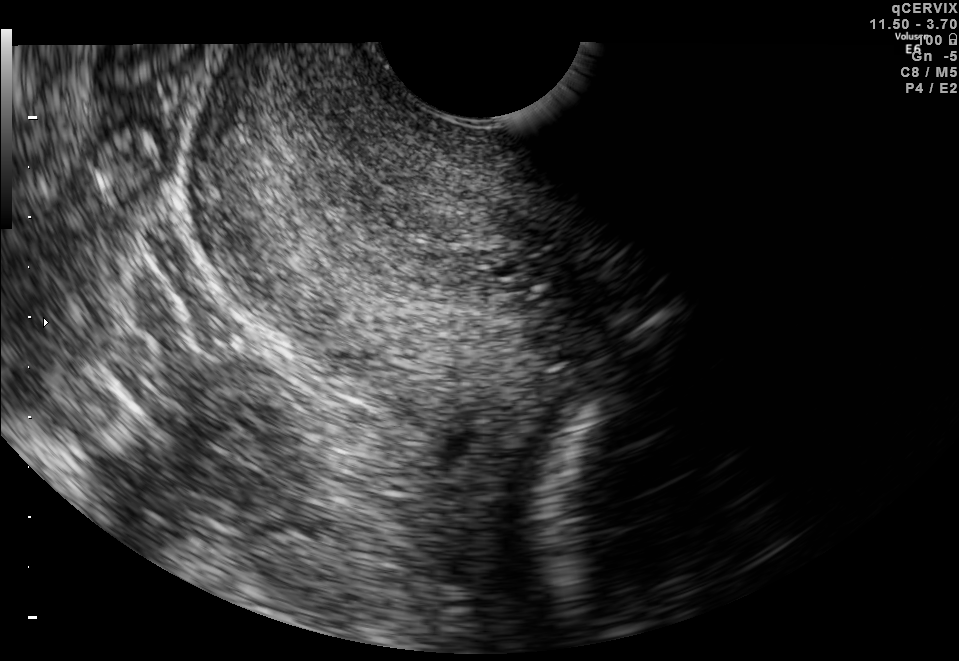
Which standard ultrasound plane is shown: fetal abdomen, fetal brain, fetal femur, fetal thorax, maternal cervix, or other? If it's fetal brain and one of the three standard brain planes (trans-thalamic, trans-cerebellum, trans-ventricular), name which.

Maternal cervix